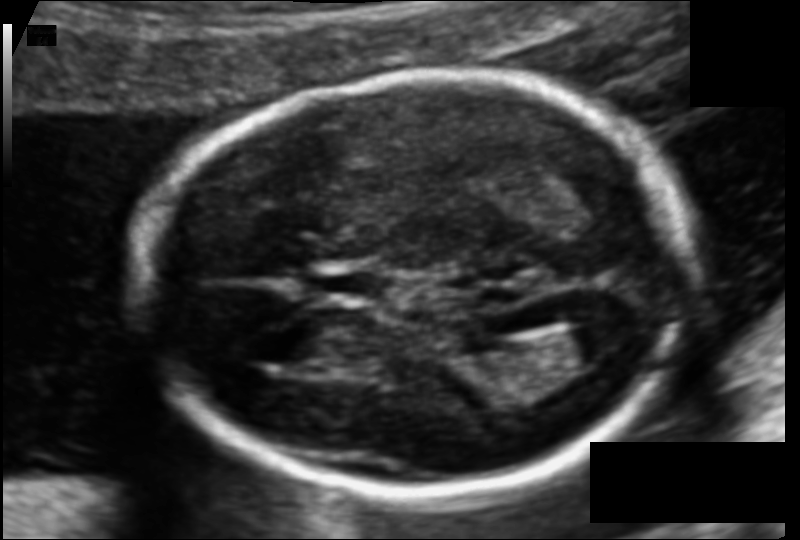
In this fetal head ultrasound, give the bounding box of the lateral ventricle. Image width: 83.7 mm.

[554,308,638,375]